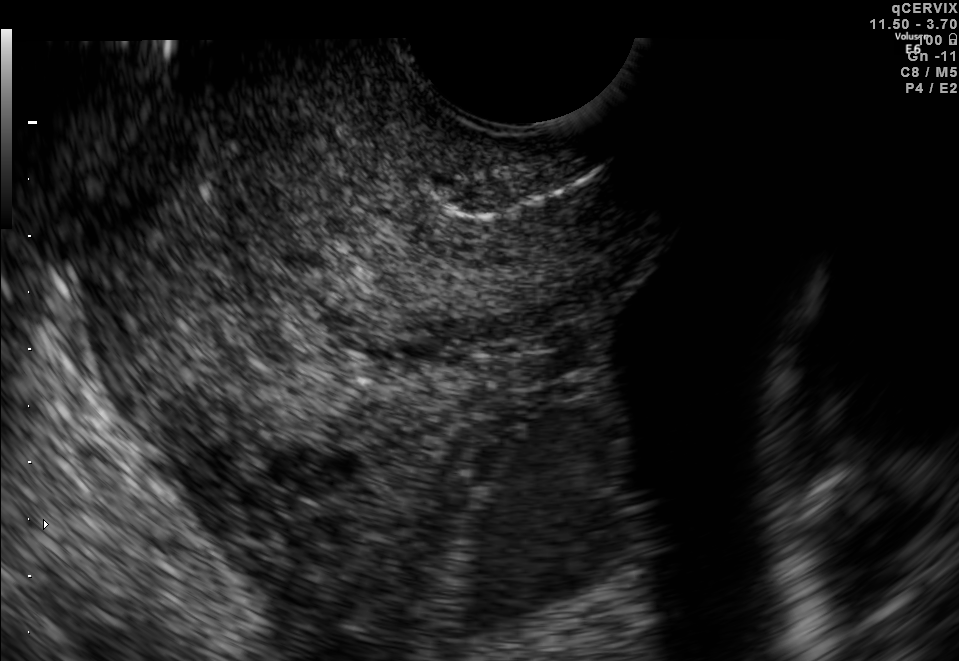
This is a 2D ultrasound frame. Does it show fetal abdomen, fetal brain, fetal femur, fetal thorax, maternal cervix, or other? If it's fetal brain and one of the three standard brain planes (trans-thalamic, trans-cerebellum, trans-ventricular), name which.

Maternal cervix